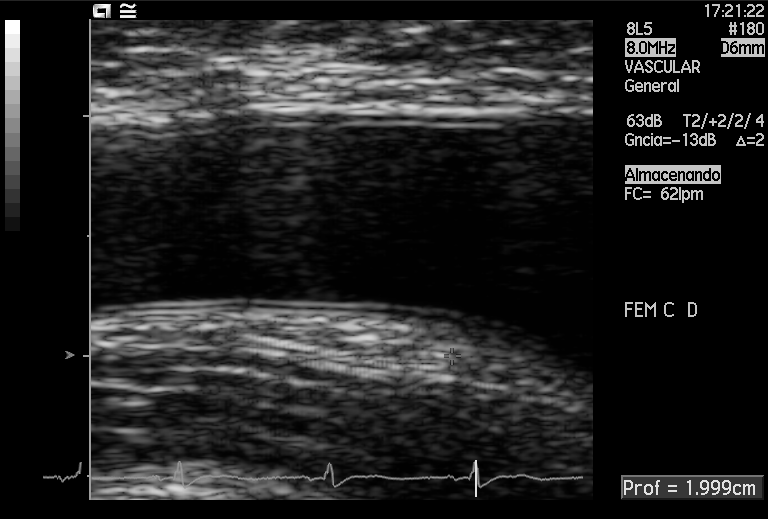
This is a 2D ultrasound frame. Does it show fetal abdomen, fetal brain, fetal femur, fetal thorax, maternal cervix, or other? If it's fetal brain and one of the three standard brain planes (trans-thalamic, trans-cerebellum, trans-ventricular), name which.

Other